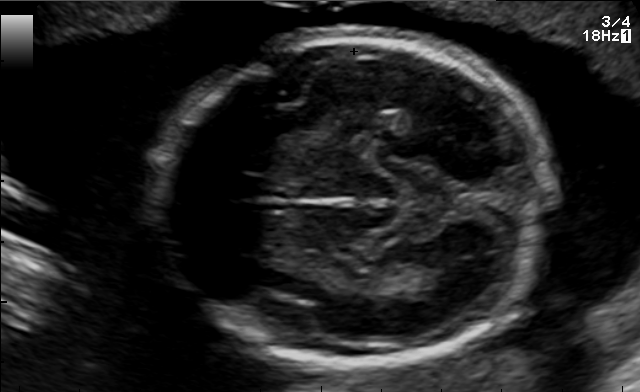
Classify this ultrasound image as one of these — fetal abdomen, fetal brain, fetal femur, fetal thorax, maternal cervix, or other. If it's fetal brain and one of the three standard brain planes (trans-thalamic, trans-cerebellum, trans-ventricular), name which.

Fetal brain (trans-thalamic plane)